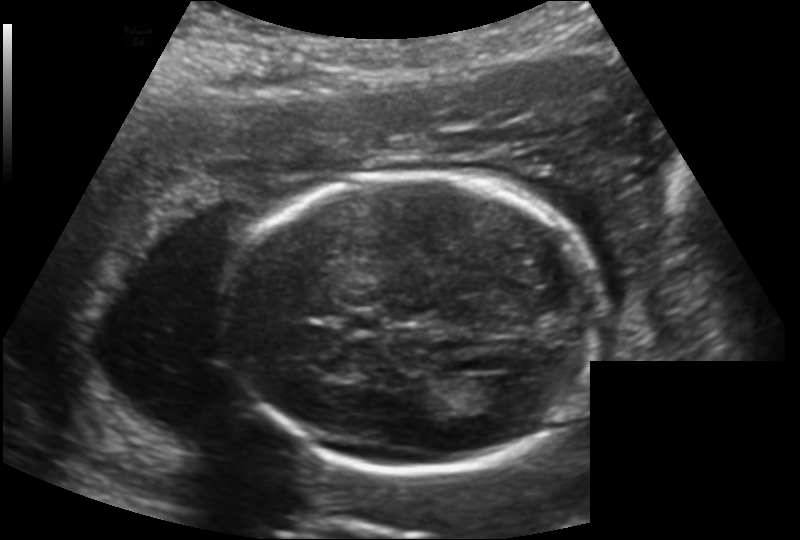
In this fetal head ultrasound, give bounding boxes for the head outline, cavum septum pellucidum (CSP), and lateral ventricle (LV), where visible. Image width: 135.0 mm.

Head: [229,175,599,471]
CSP: [341,311,383,333]
Lateral ventricle: [467,377,524,415]